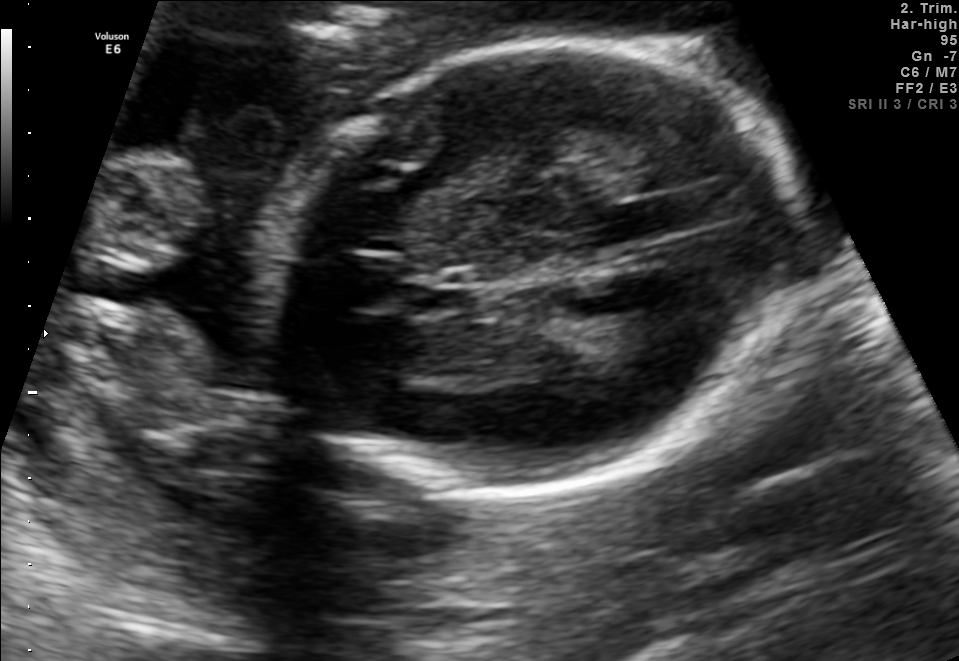
In this fetal brain, trans-thalamic plane, give the bounding box of the cavum septum pellucidum.

[403,273,472,317]